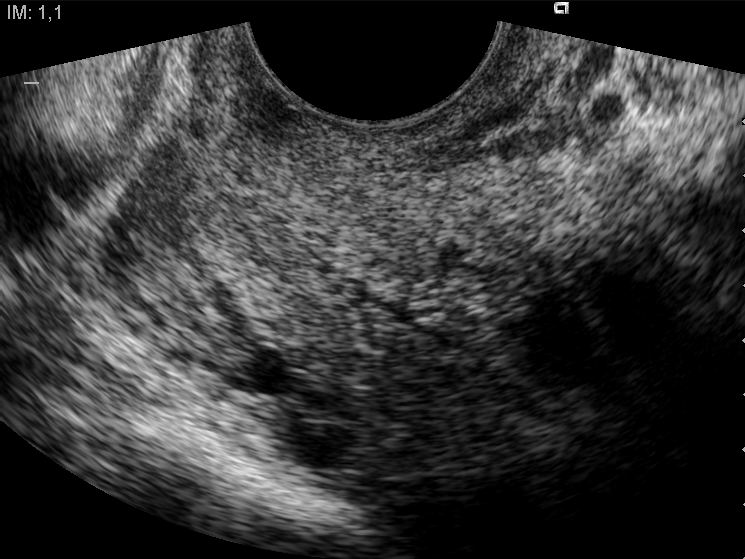
Identify the standard plane in this ultrasound image: fetal abdomen, fetal brain, fetal femur, fetal thorax, maternal cervix, or other. If it's fetal brain and one of the three standard brain planes (trans-thalamic, trans-cerebellum, trans-ventricular), name which.

Maternal cervix